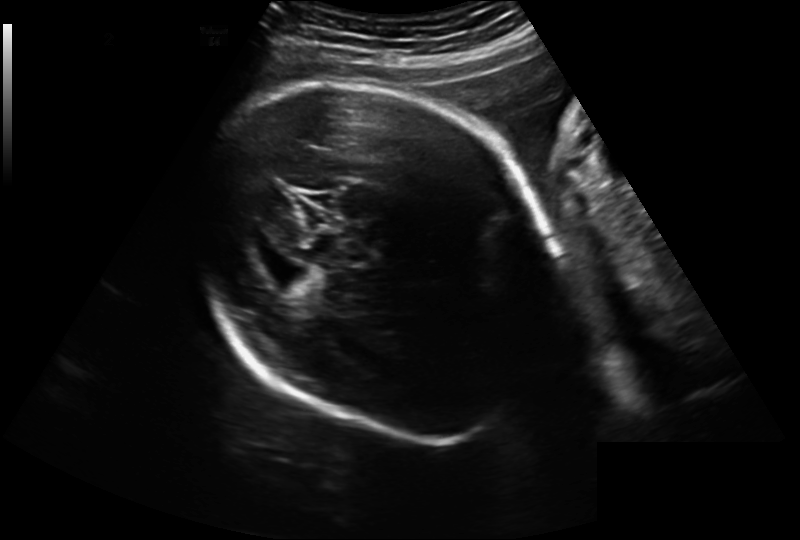
What is the fetal head circumference? Image width is 192.7 mm.

280.5 mm